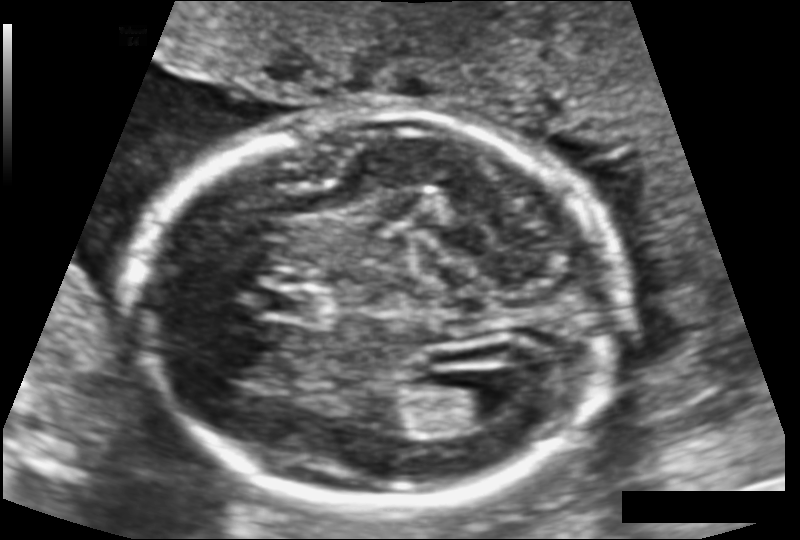
Fetal head ultrasound. Image width: 99.5 mm. Where is the cavum septum pellucidum?

CSP bounding box: [261,287,316,320]